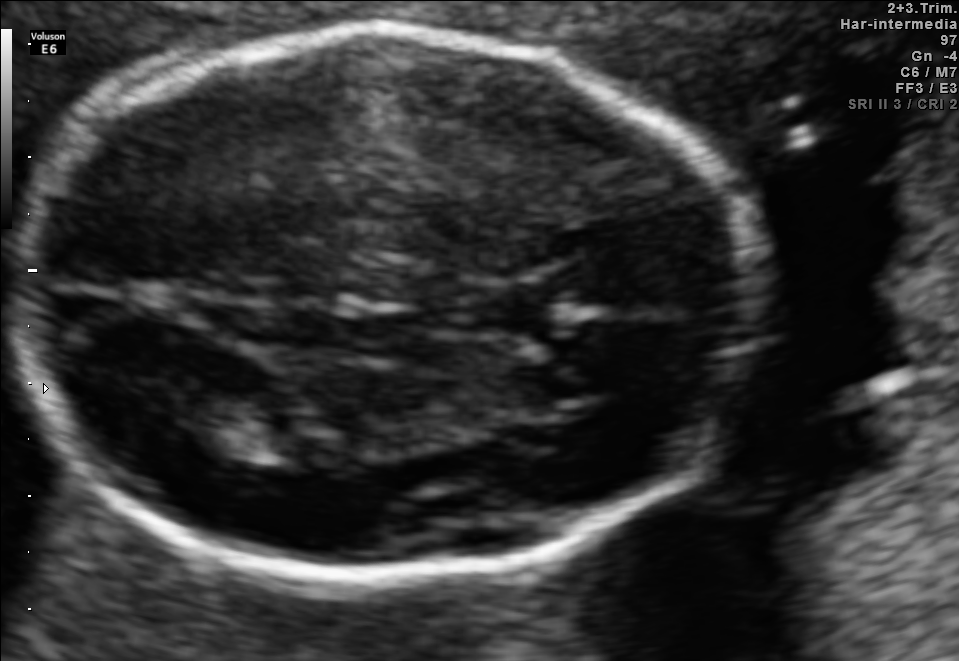
Fetal brain, trans-thalamic plane. Where is the cavum septum pellucidum?

CSP bounding box: [476,287,552,334]